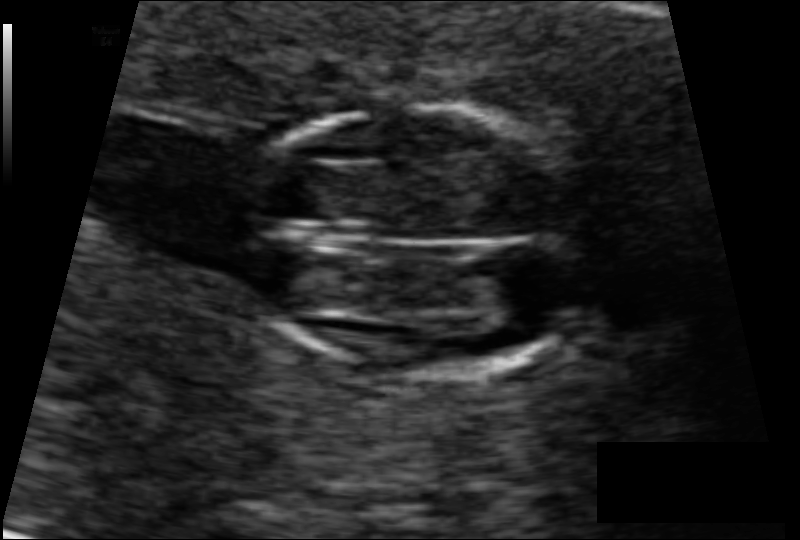
Estimate the fetal head circumference from this 2D ultrasound.

Head circumference: 77.6 mm (image width 60.3 mm).